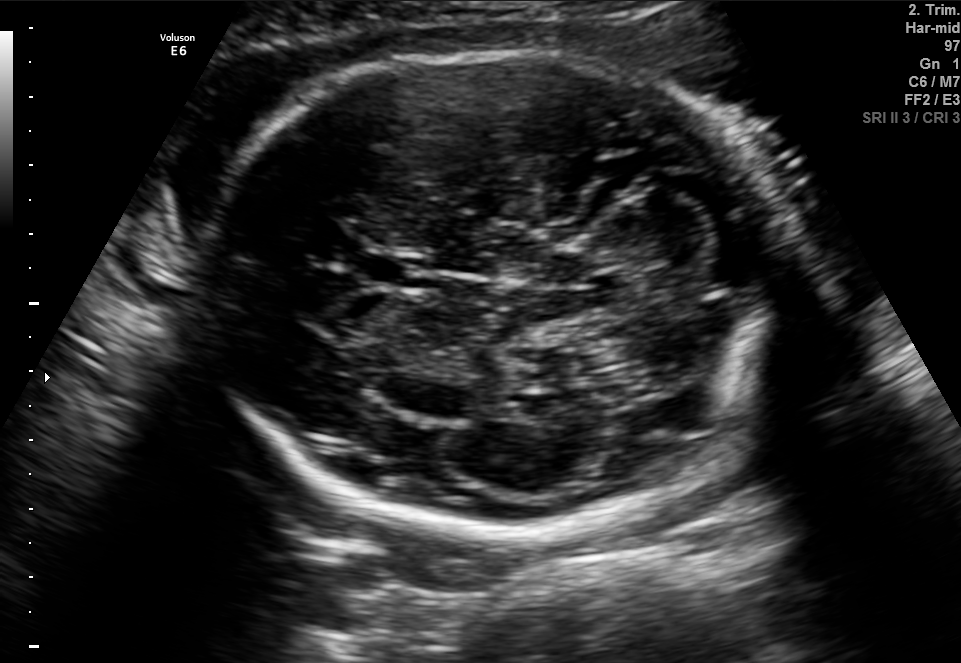
Fetal brain, trans-cerebellum plane. Where is the cavum septum pellucidum?

CSP bounding box: [359,248,430,293]